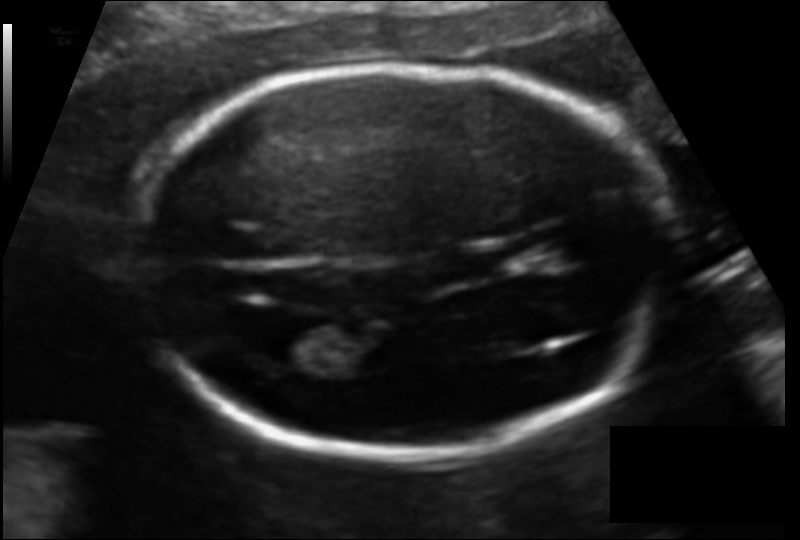
Estimate the fetal head circumference from this 2D ultrasound.

Head circumference: 165.6 mm (image width 87.6 mm).